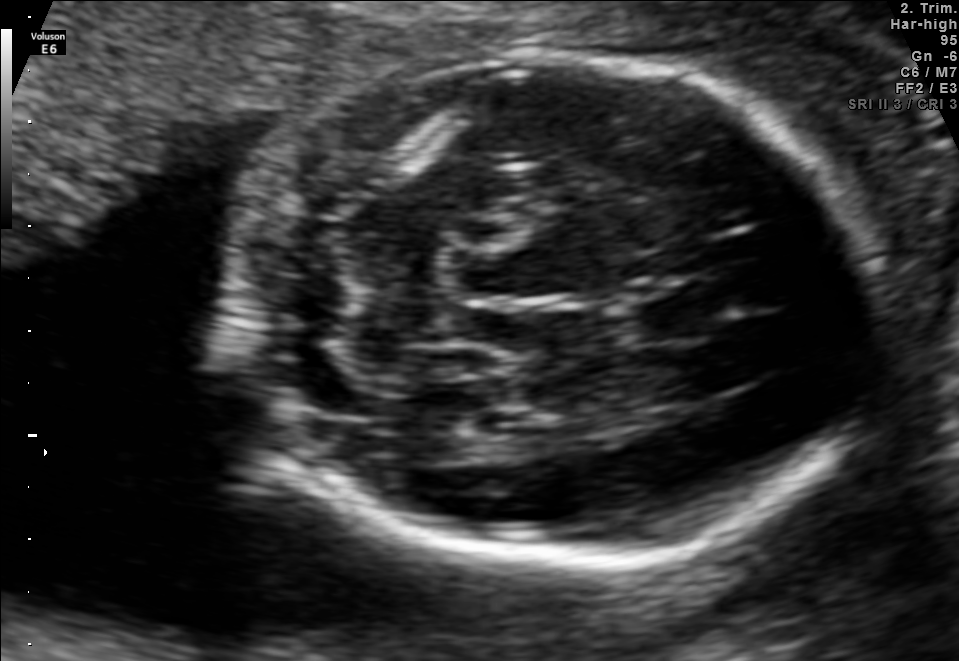
Fetal brain, trans-cerebellum plane. Locate the fetal head and, if visible, the cavum septum pellucidum (CSP) and lateral ventricle (LV). Give bounding boxes as [x1,y1,x2,y2].

Head: [225,56,874,565]
CSP: [633,278,725,350]